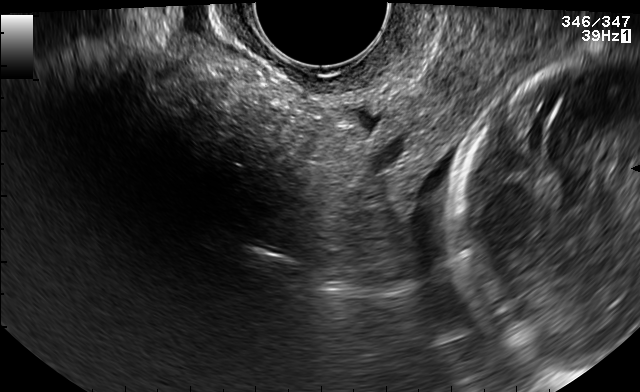
Classify this ultrasound image as one of these — fetal abdomen, fetal brain, fetal femur, fetal thorax, maternal cervix, or other. If it's fetal brain and one of the three standard brain planes (trans-thalamic, trans-cerebellum, trans-ventricular), name which.

Maternal cervix